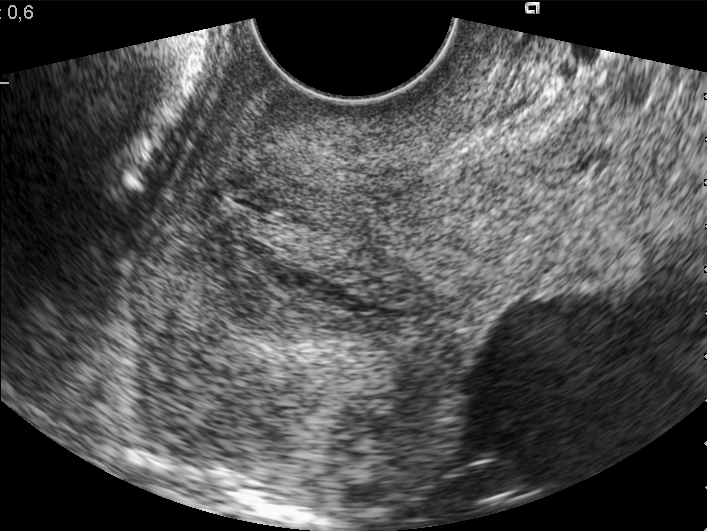
Identify the standard plane in this ultrasound image: fetal abdomen, fetal brain, fetal femur, fetal thorax, maternal cervix, or other. If it's fetal brain and one of the three standard brain planes (trans-thalamic, trans-cerebellum, trans-ventricular), name which.

Maternal cervix